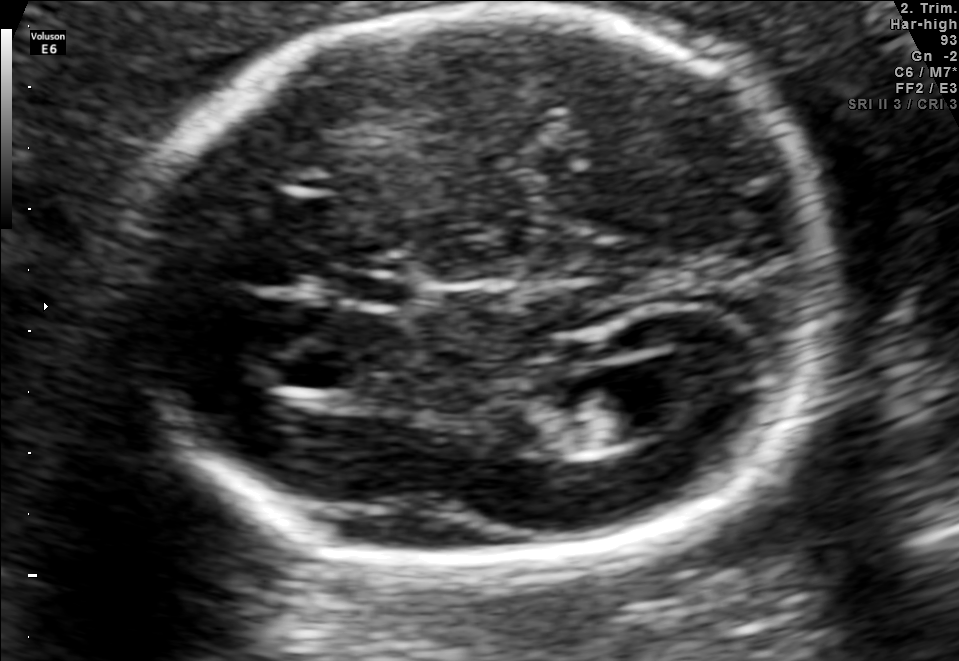
Fetal brain, trans-ventricular plane. Locate the fetal head and, if visible, the cavum septum pellucidum (CSP) and lateral ventricle (LV). Give bounding boxes as [x1,y1,x2,y2].

Head: [112,4,851,579]
CSP: [333,269,420,316]
Lateral ventricle: [570,359,704,453]